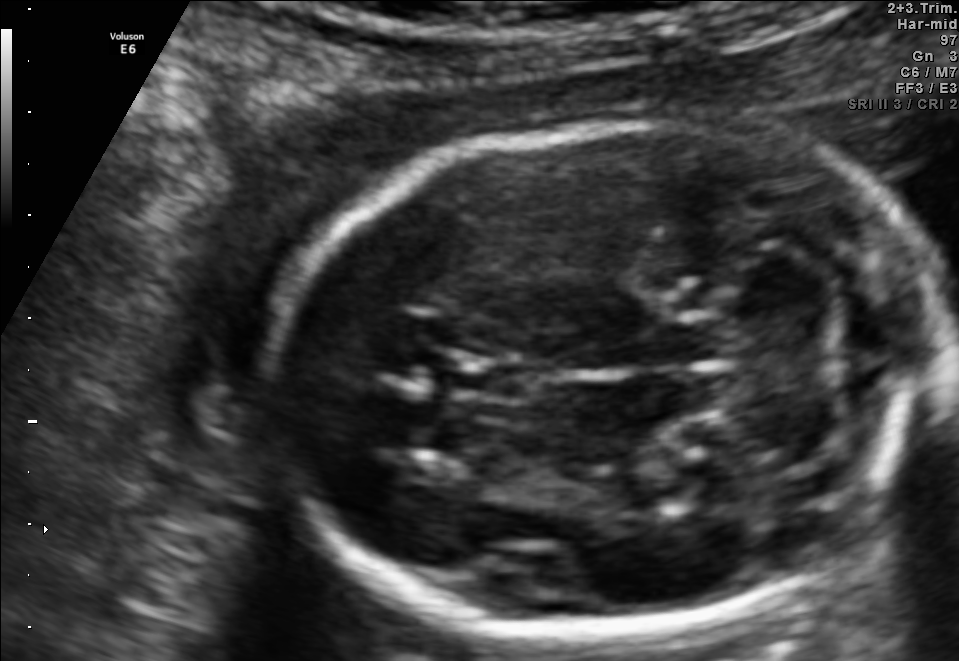
Fetal brain, trans-cerebellum plane. Locate the fetal head and, if visible, the cavum septum pellucidum (CSP) and lateral ventricle (LV). Give bounding boxes as [x1,y1,x2,y2].

Head: [273,117,946,642]
CSP: [449,358,543,400]